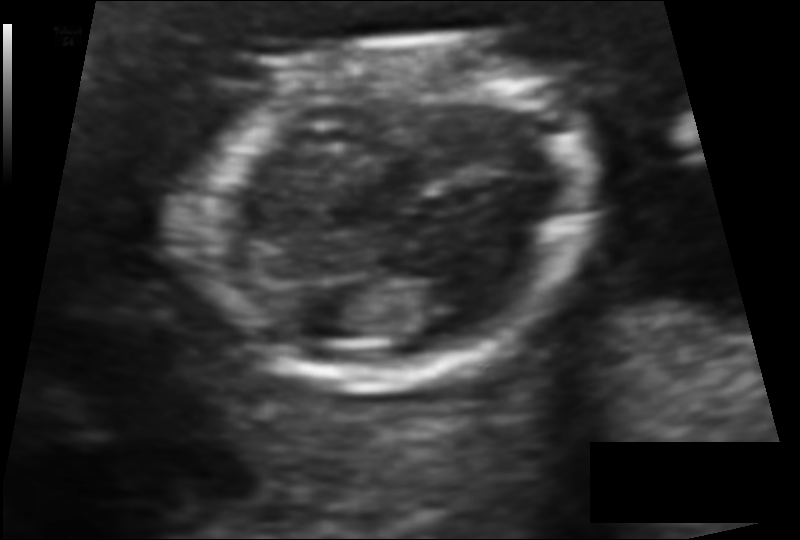
Fetal head ultrasound. Image width: 72.9 mm. Locate the fetal head and, if visible, the cavum septum pellucidum (CSP) and lateral ventricle (LV). Give bounding boxes as [x1,y1,x2,y2].

Head: [203,40,591,389]